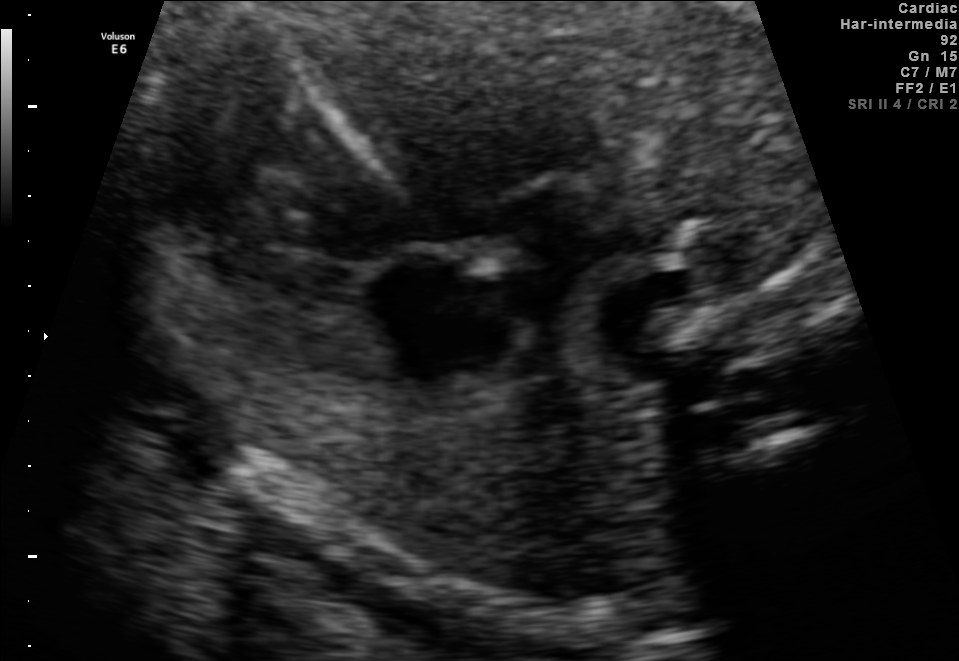
Classify this ultrasound image as one of these — fetal abdomen, fetal brain, fetal femur, fetal thorax, maternal cervix, or other. If it's fetal brain and one of the three standard brain planes (trans-thalamic, trans-cerebellum, trans-ventricular), name which.

Fetal thorax